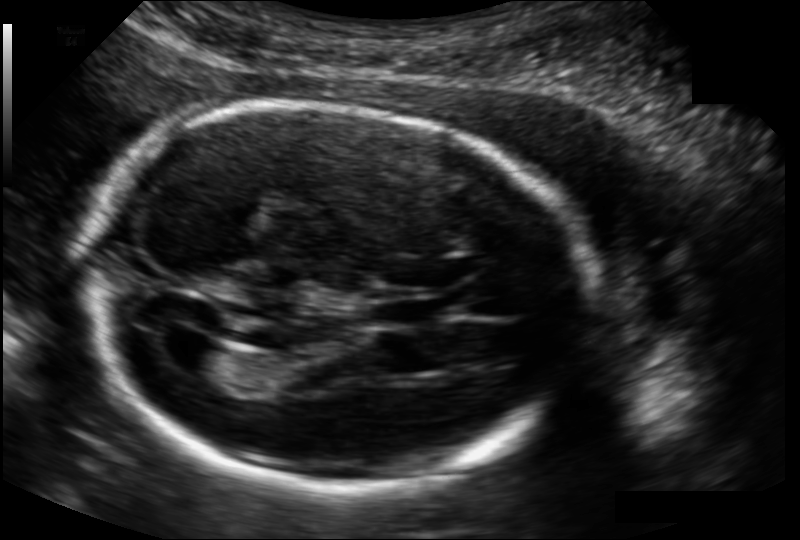
In this fetal head ultrasound, give the bounding box of the lateral ventricle. Image width: 107.6 mm.

[162,323,230,383]